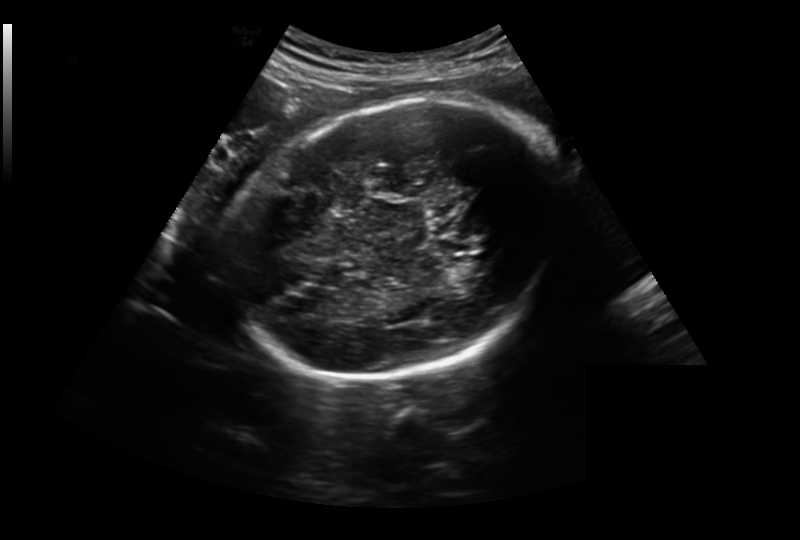
Estimate the fetal head circumference from this 2D ultrasound.

Head circumference: 263.0 mm (image width 206.9 mm).